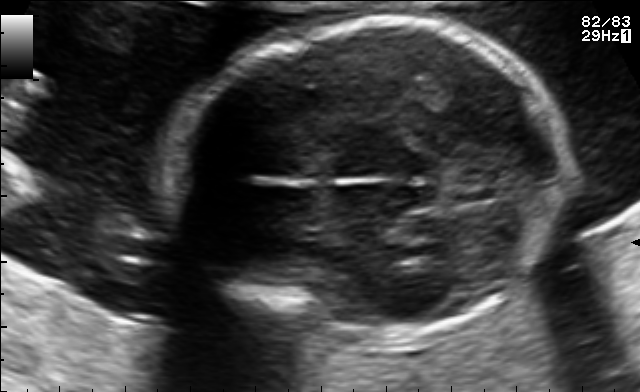
In this fetal brain, trans-thalamic plane, give bounding boxes for the head outline, cavum septum pellucidum (CSP), and lateral ventricle (LV), where visible.

Head: [174,20,567,346]